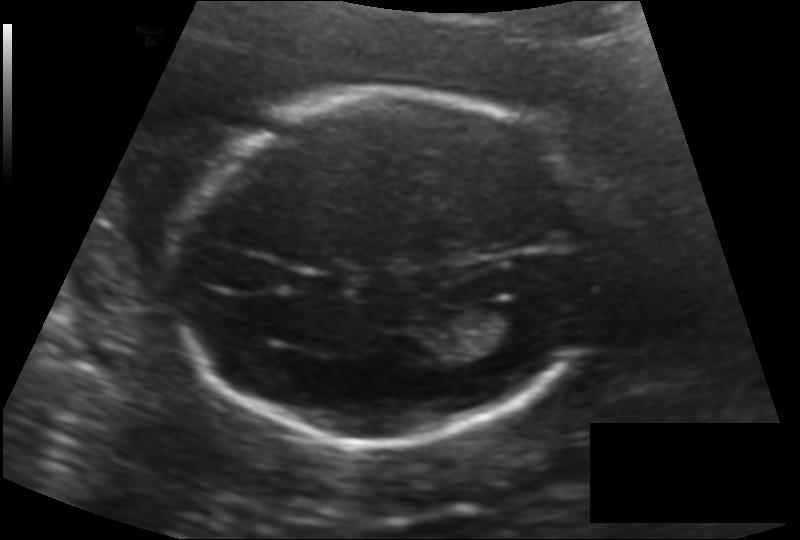
Estimate the fetal head circumference from this 2D ultrasound. Image width: 112.2 mm.

Head circumference: 176.6 mm.